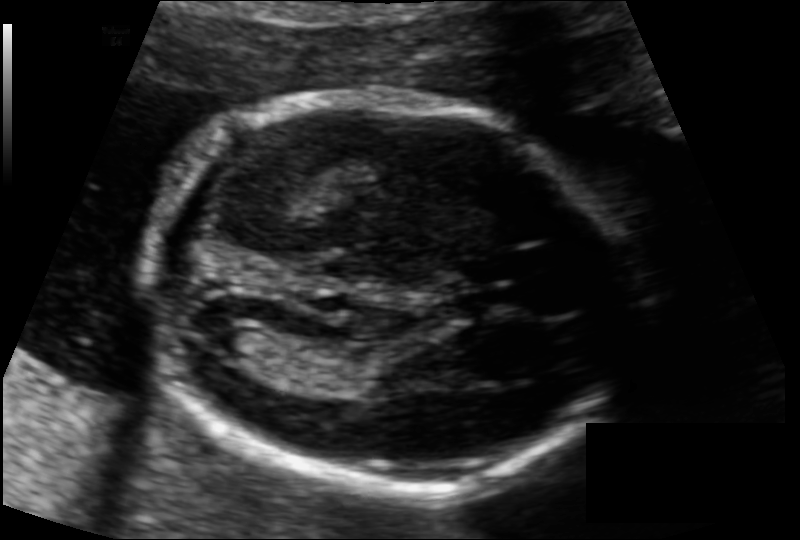
In this fetal head ultrasound, give the bounding box of the fetal head. Image width: 86.5 mm.

[148,96,631,489]